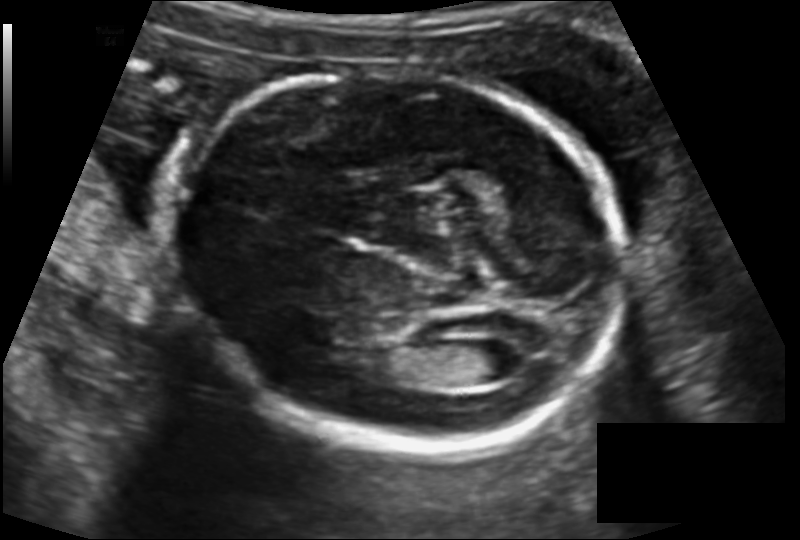
Fetal head ultrasound. Image width: 103.4 mm. Locate the lateral ventricle.

Lateral ventricle: [463,336,527,386]